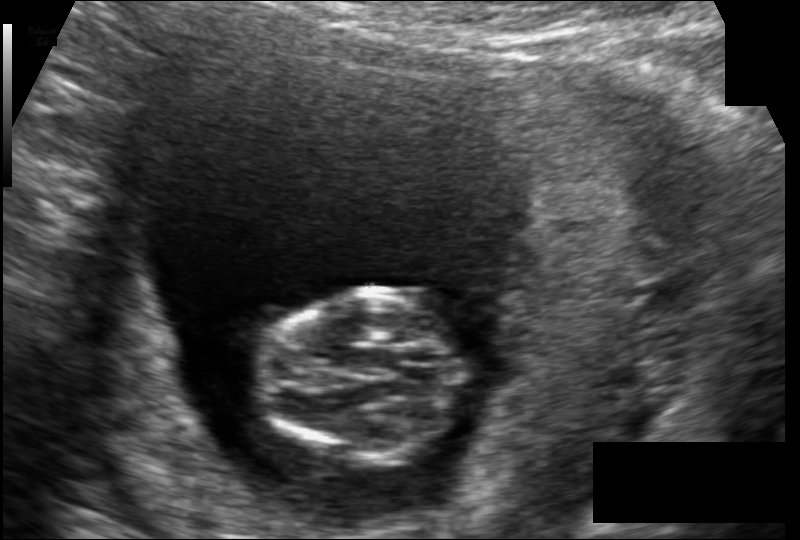
Estimate the fetal head circumference from this 2D ultrasound.

Head circumference: 74.0 mm (image width 93.8 mm).